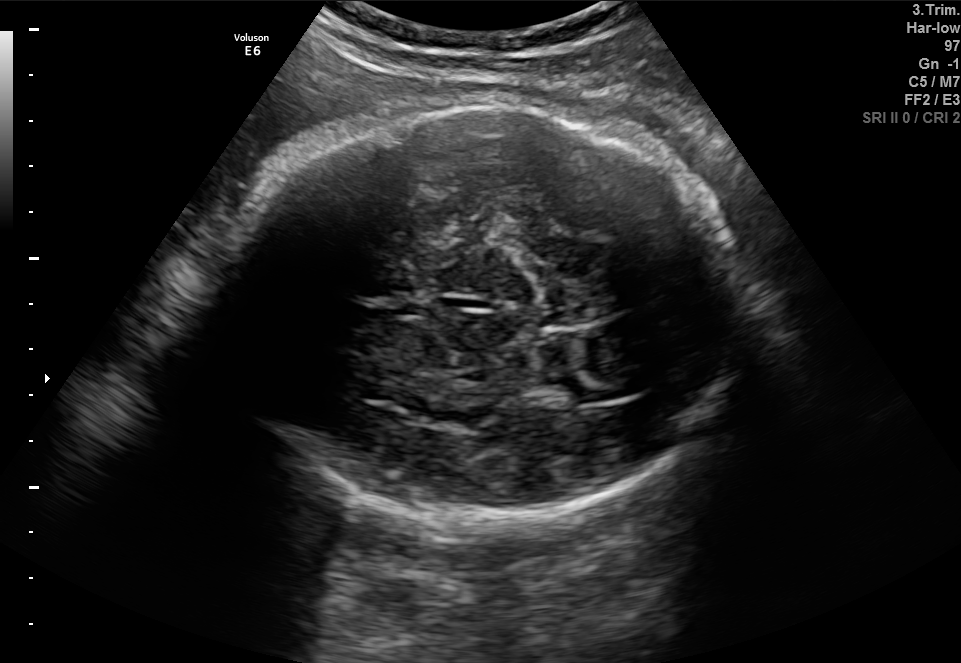
Fetal brain, trans-thalamic plane. Give [x1,y1,x2,y2] bounding boxes for each visible structure among: fetal head, CSP, LV.

Head: [213,94,744,531]